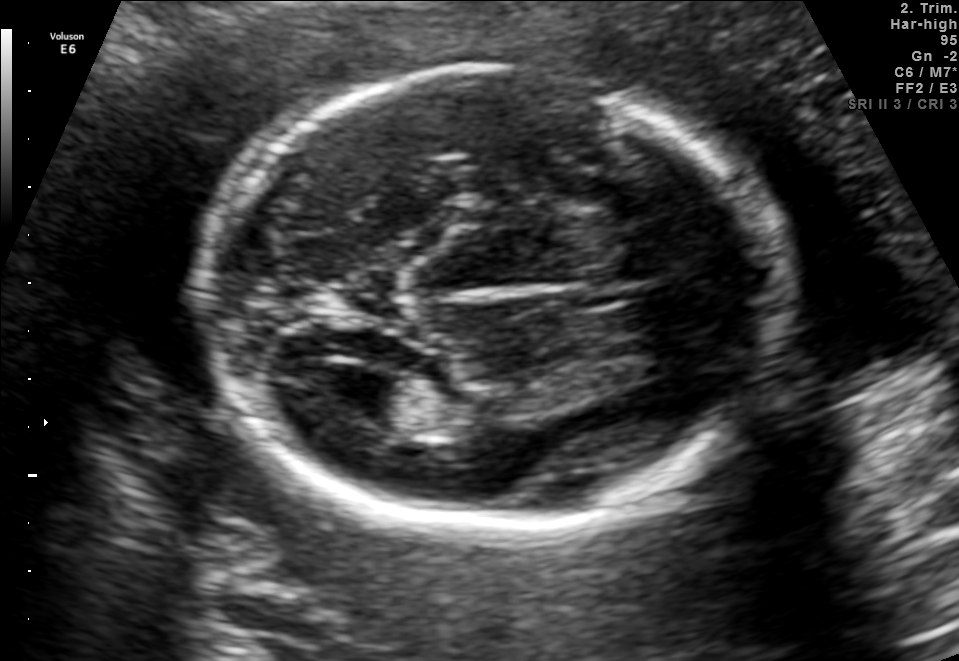
Fetal brain, trans-ventricular plane. Locate the lateral ventricle.

Lateral ventricle: [314,361,409,430]